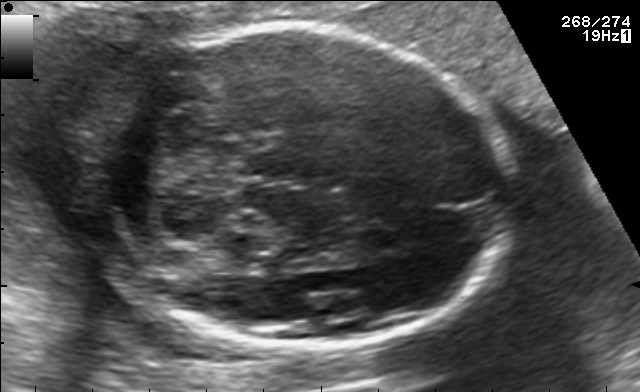
Fetal brain, trans-cerebellum plane. Locate the fetal head.

Head: [91,26,511,348]